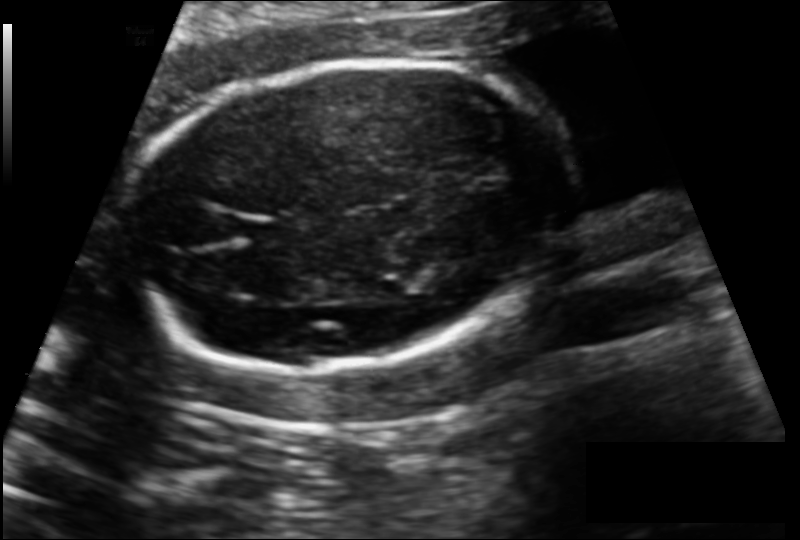
Estimate the fetal head circumference from this 2D ultrasound.

Head circumference: 166.2 mm (image width 111.1 mm).